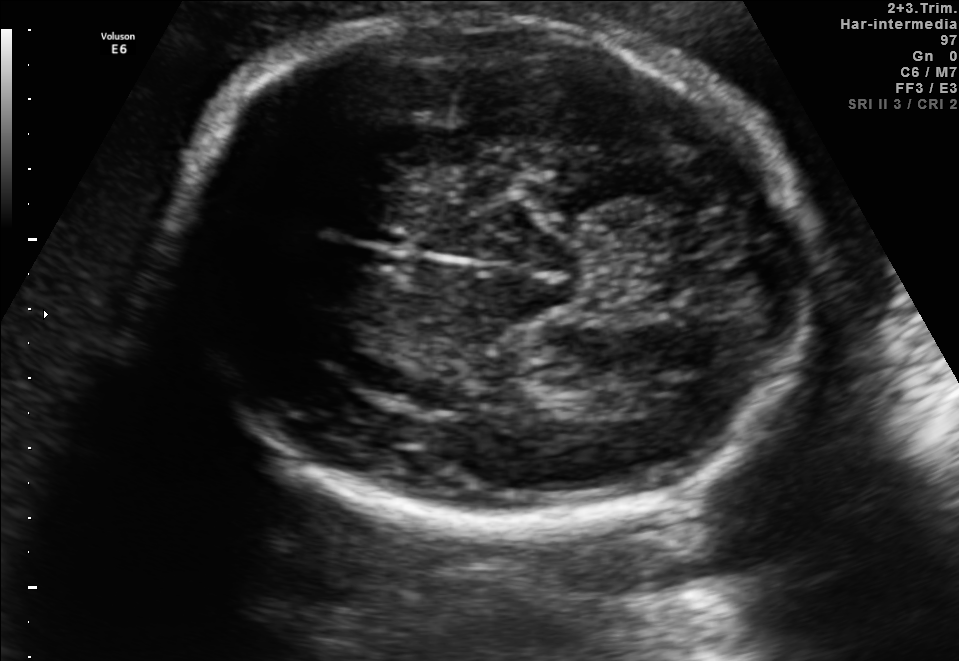
Fetal brain, trans-thalamic plane. Locate the fetal head and, if visible, the cavum septum pellucidum (CSP) and lateral ventricle (LV). Give bounding boxes as [x1,y1,x2,y2].

Head: [170,15,809,524]